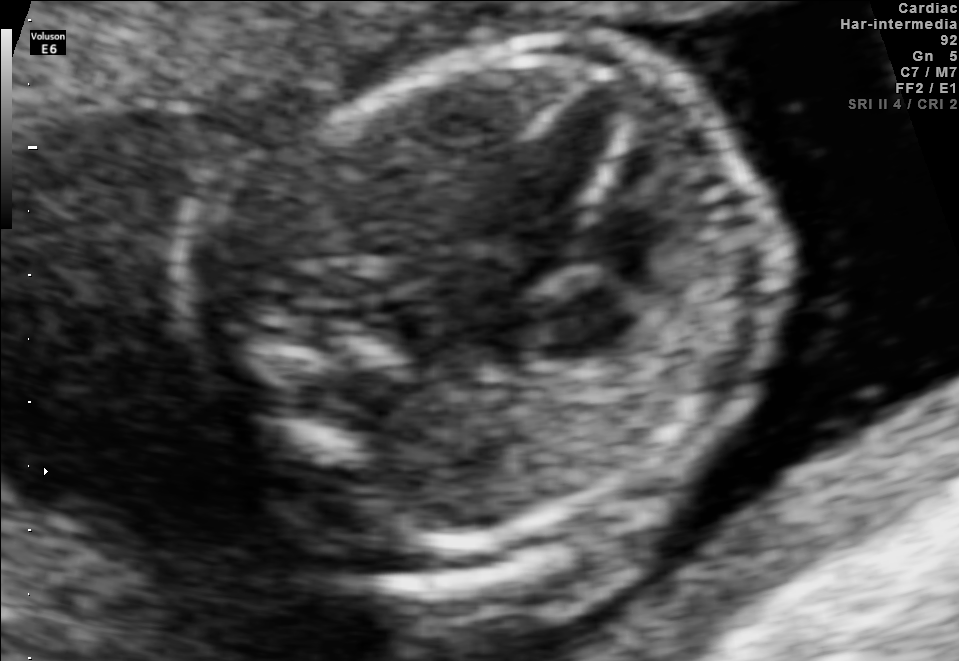
This is a 2D ultrasound frame. Does it show fetal abdomen, fetal brain, fetal femur, fetal thorax, maternal cervix, or other? If it's fetal brain and one of the three standard brain planes (trans-thalamic, trans-cerebellum, trans-ventricular), name which.

Fetal thorax